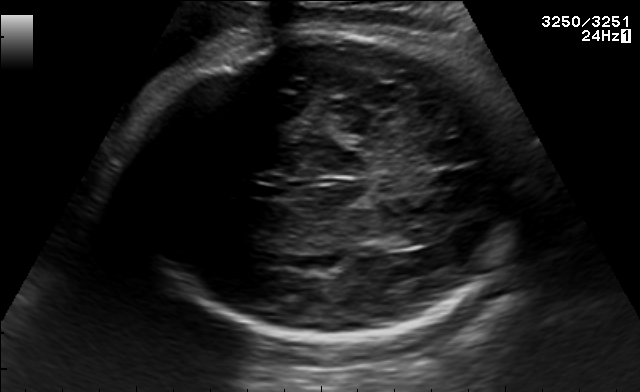
Fetal brain, trans-thalamic plane. Give [x1,y1,x2,y2] bounding boxes for each visible structure among: fetal head, CSP, LV.

Head: [124,33,517,339]
CSP: [250,183,283,200]
Lateral ventricle: [377,226,432,252]